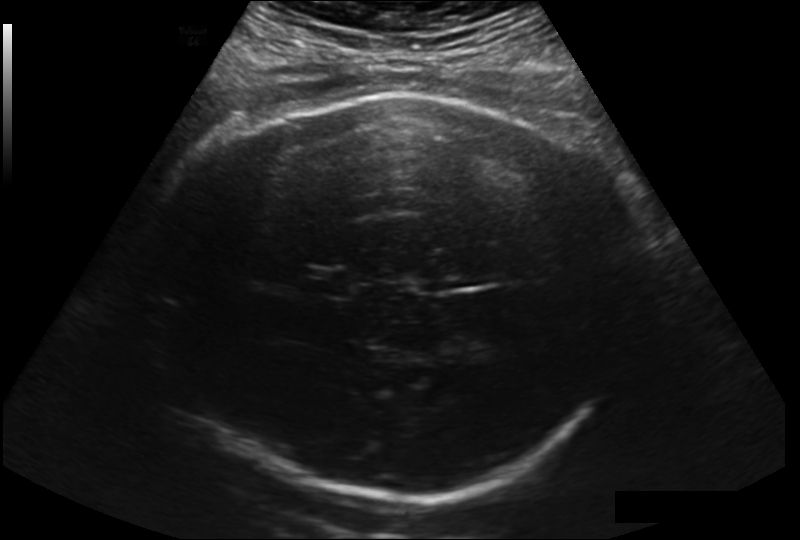
Fetal head ultrasound. Image width: 179.8 mm. Give [x1,y1,x2,y2] bounding boxes for each visible structure among: fetal head, CSP, LV.

Head: [141,92,631,497]